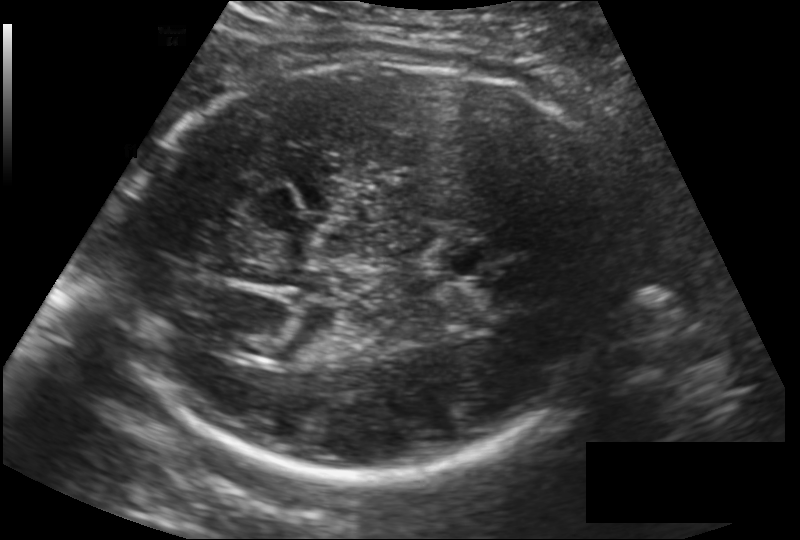
Fetal head ultrasound. Image width: 148.6 mm. Where is the fetal head?

Head bounding box: [113,64,634,473]